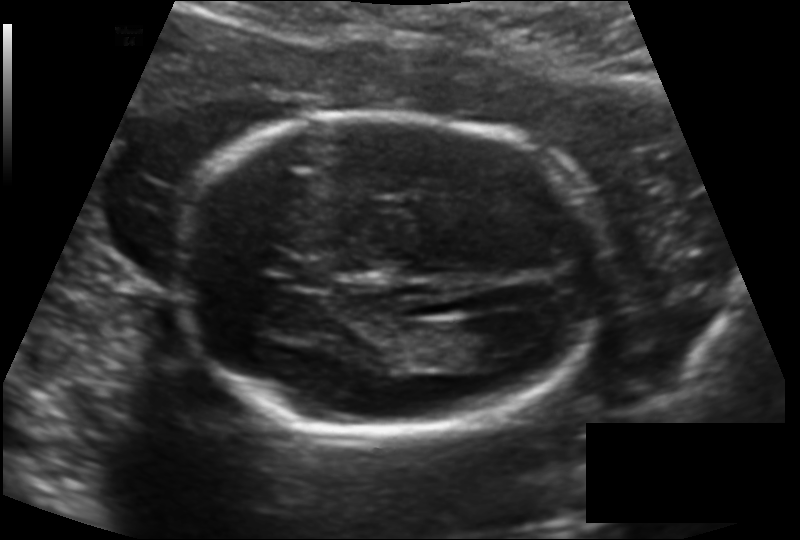
Measure the fetal head circumference shown in this ultrasound image. Image width: 110.7 mm.

Head circumference: 170.4 mm.